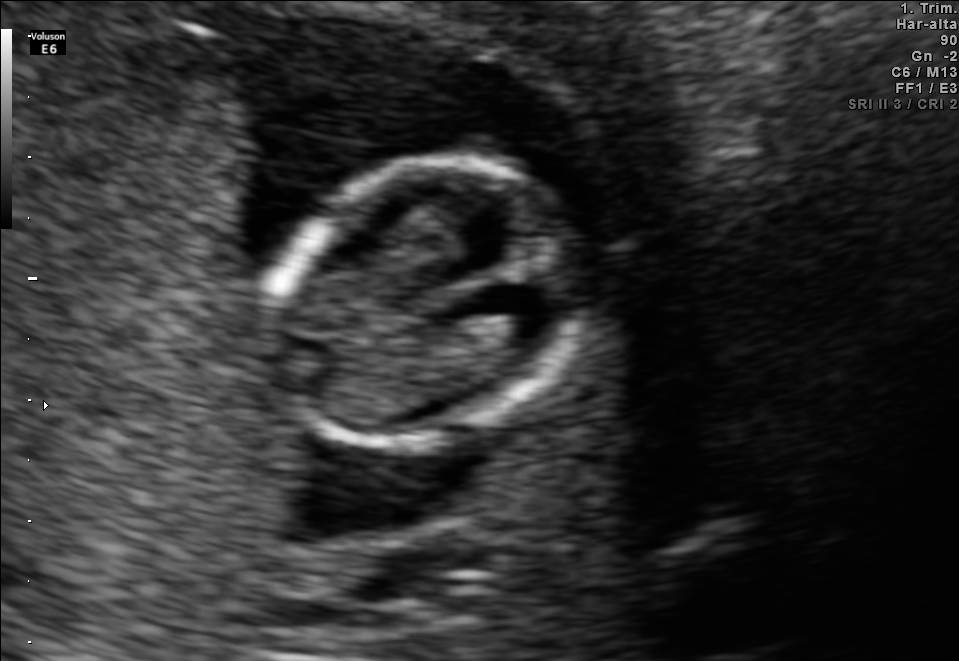
Identify the standard plane in this ultrasound image: fetal abdomen, fetal brain, fetal femur, fetal thorax, maternal cervix, or other. If it's fetal brain and one of the three standard brain planes (trans-thalamic, trans-cerebellum, trans-ventricular), name which.

Fetal brain